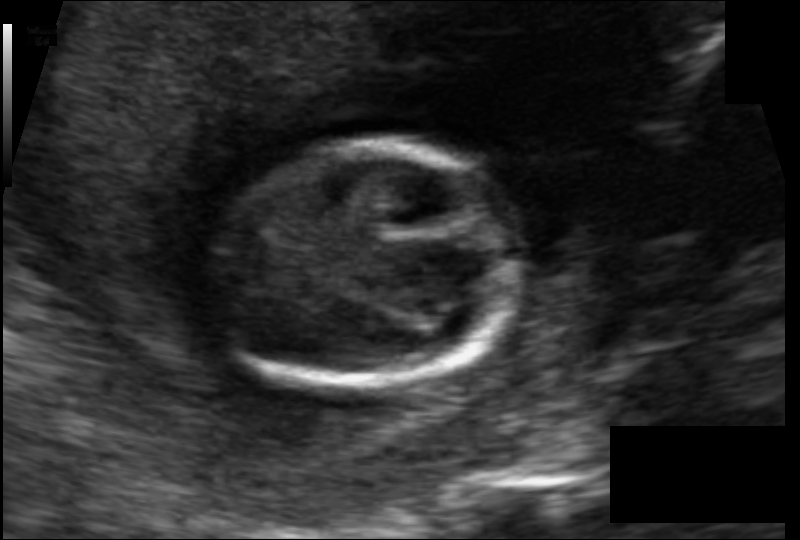
From this fetal ultrasound, estimate the head circumference (image width 70.6 mm).

Head circumference: 80.3 mm.